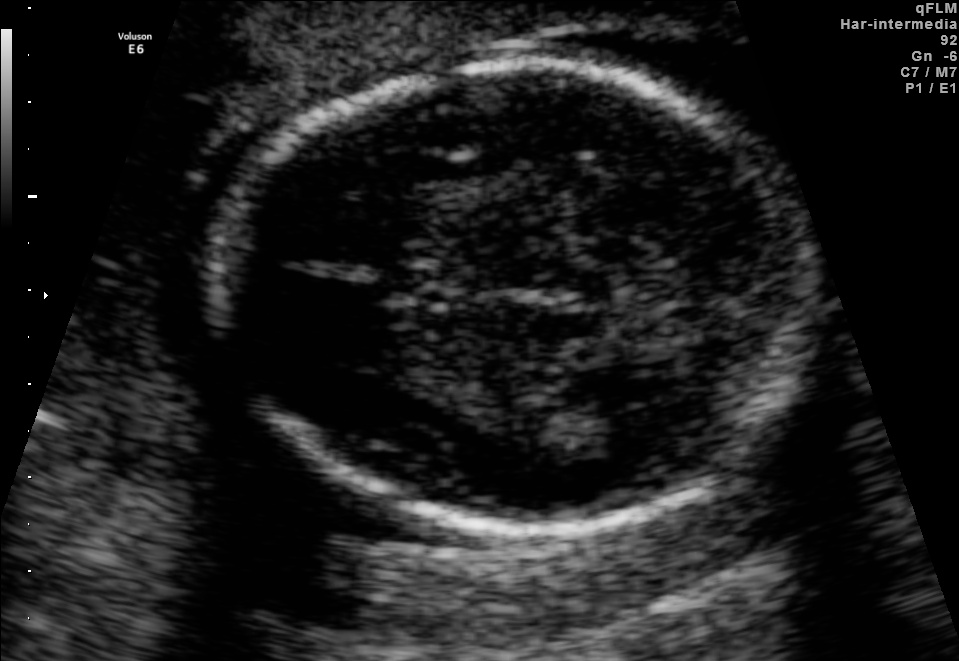
Fetal brain, trans-thalamic plane. Where is the fetal head?

Head bounding box: [219,62,816,525]